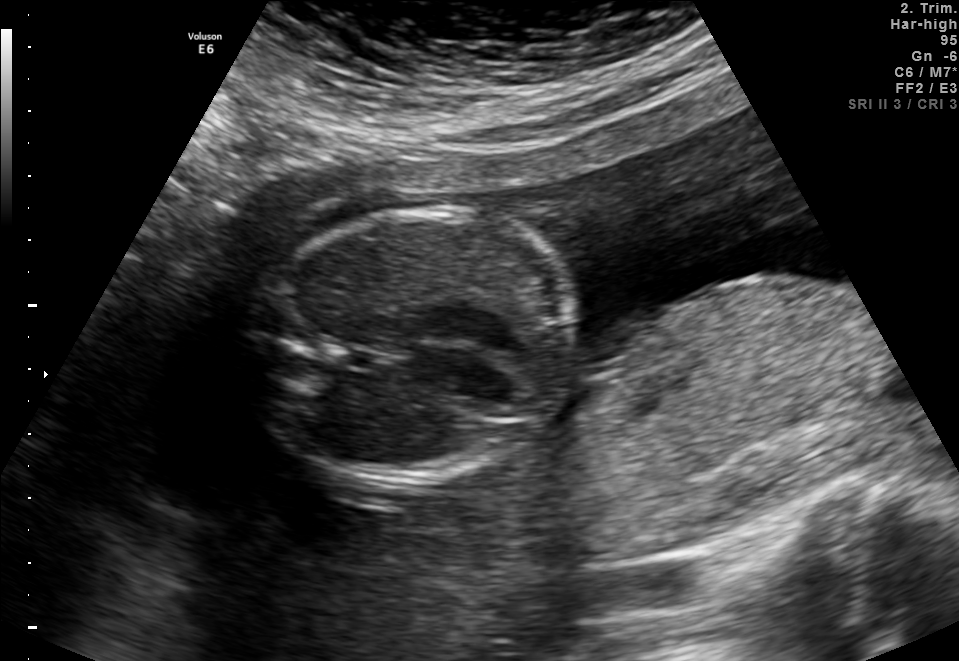
Classify this ultrasound image as one of these — fetal abdomen, fetal brain, fetal femur, fetal thorax, maternal cervix, or other. If it's fetal brain and one of the three standard brain planes (trans-thalamic, trans-cerebellum, trans-ventricular), name which.

Fetal thorax